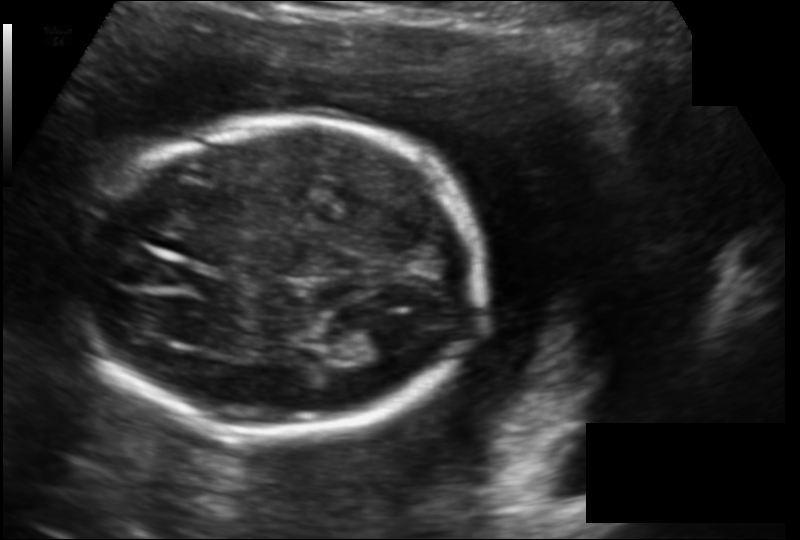
Fetal head ultrasound. Image width: 113.3 mm. Locate the lateral ventricle.

Lateral ventricle: [350,315,418,367]